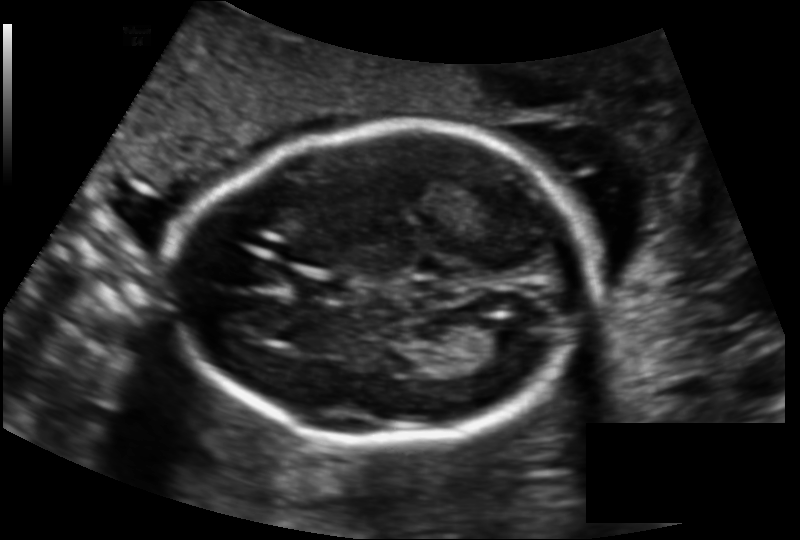
Estimate the fetal head circumference from this 2D ultrasound.

Head circumference: 165.7 mm (image width 109.7 mm).